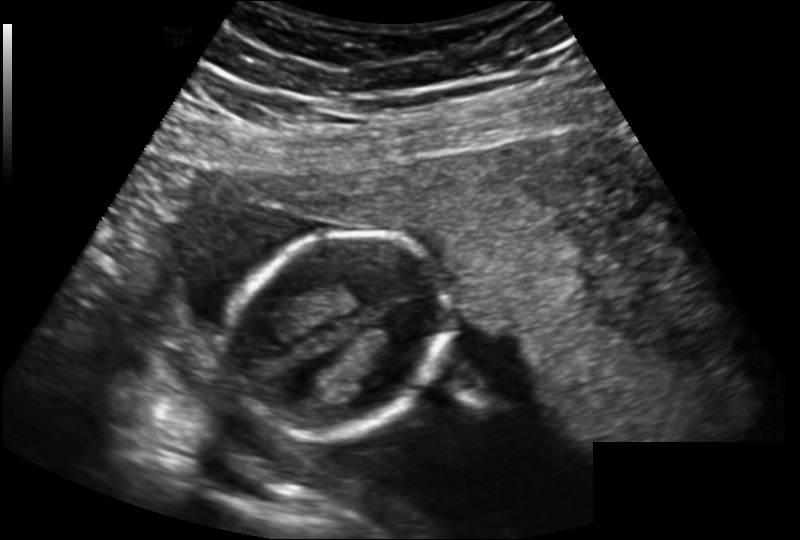
In this fetal head ultrasound, give the bounding box of the fetal head. Image width: 146.2 mm.

[228,232,450,435]